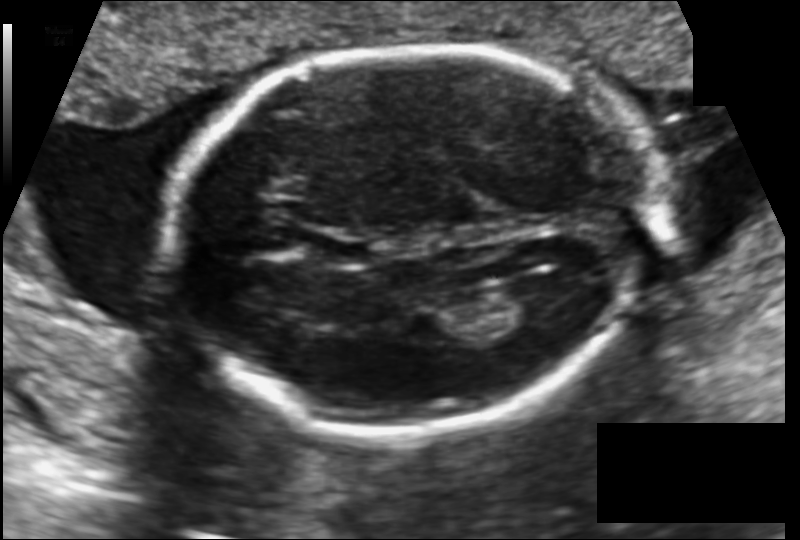
Fetal head ultrasound. Image width: 106.0 mm. Locate the fetal head.

Head: [170,47,650,435]